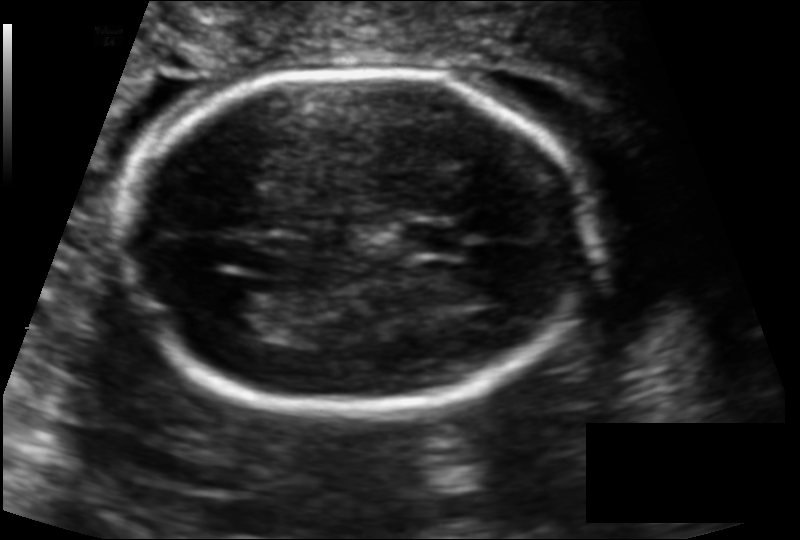
Fetal head ultrasound. Image width: 97.4 mm. Locate the fetal head and, if visible, the cavum septum pellucidum (CSP) and lateral ventricle (LV). Give bounding boxes as [x1,y1,x2,y2].

Head: [122,69,593,413]
CSP: [398,222,465,256]
Lateral ventricle: [213,281,292,341]